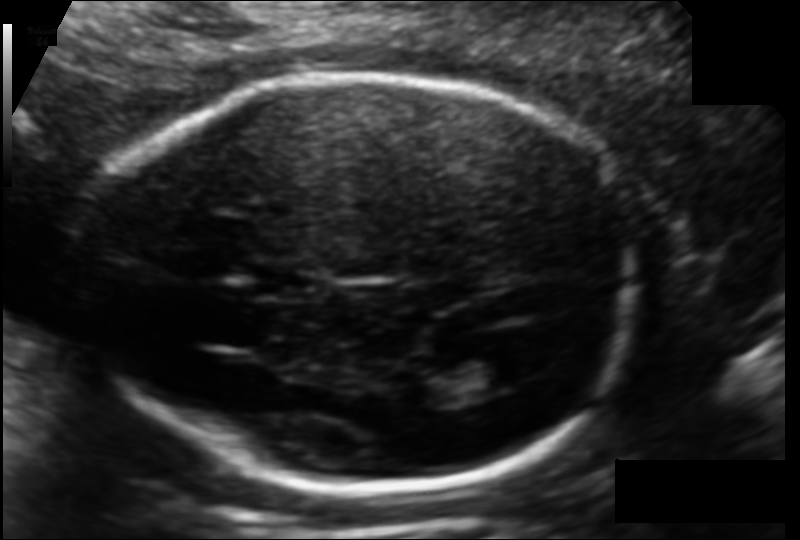
Fetal head ultrasound. Image width: 90.5 mm. Where is the lateral ventricle?

Lateral ventricle bounding box: [450,344,524,403]